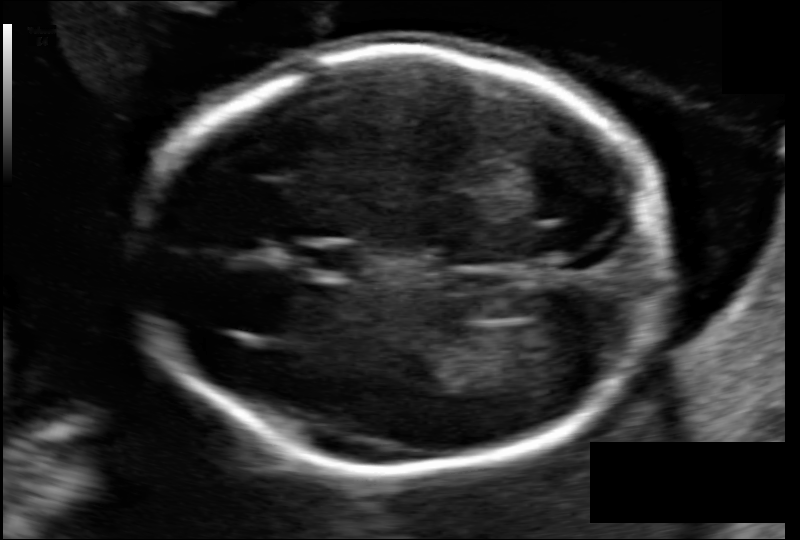
Estimate the fetal head circumference from this 2D ultrasound.

Head circumference: 156.3 mm (image width 82.2 mm).